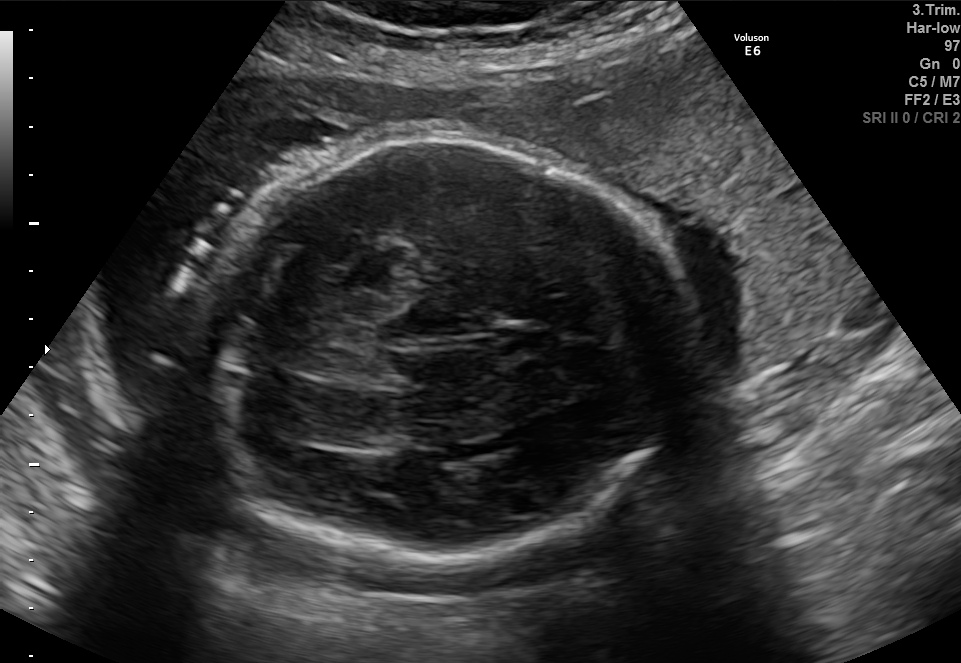
Fetal brain, trans-thalamic plane. Locate the fetal head.

Head: [212,136,690,557]